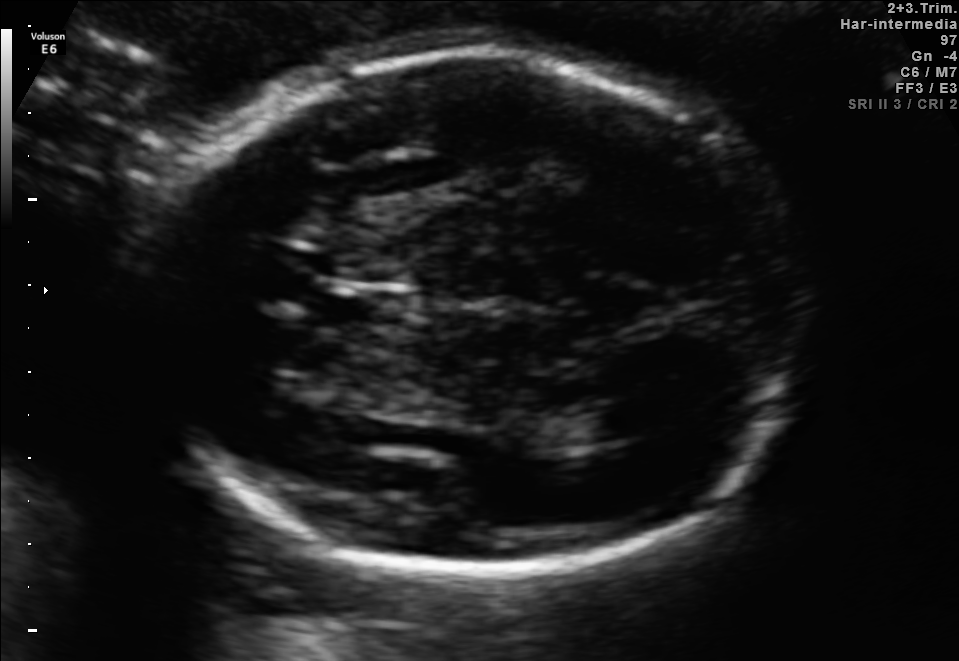
Fetal brain, trans-thalamic plane. Locate the lateral ventricle.

Lateral ventricle: [547,413,625,451]